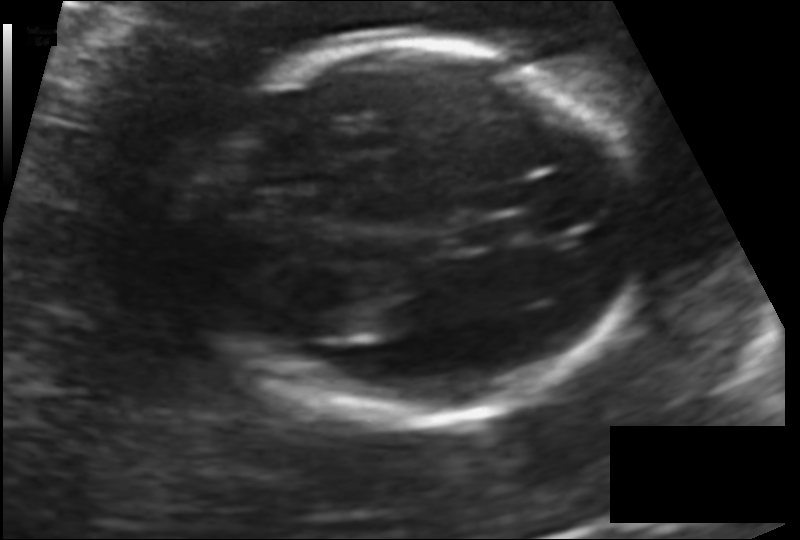
In this fetal head ultrasound, give bounding boxes for the head outline, cavum septum pellucidum (CSP), and lateral ventricle (LV), where visible. Image width: 104.5 mm.

Head: [196,38,634,423]
CSP: [456,212,525,255]
Lateral ventricle: [306,306,360,342]